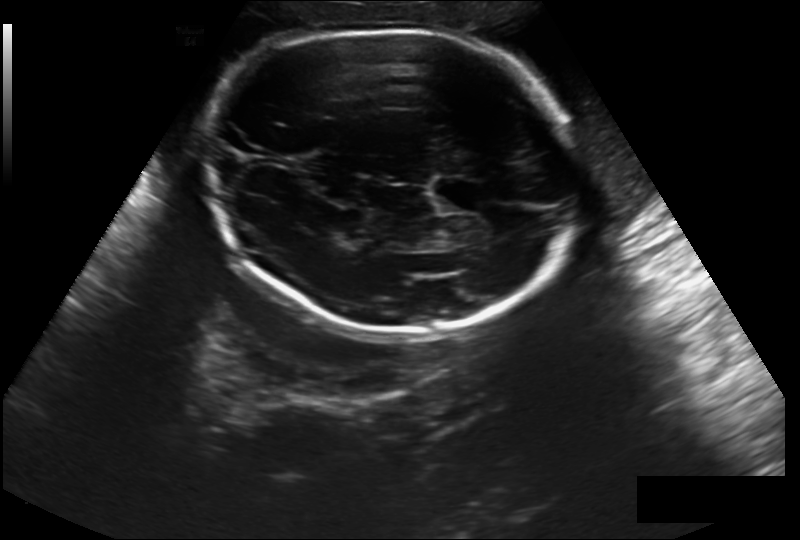
Measure the fetal head circumference shown in this ultrasound image. Image width: 195.6 mm.

Head circumference: 269.8 mm.